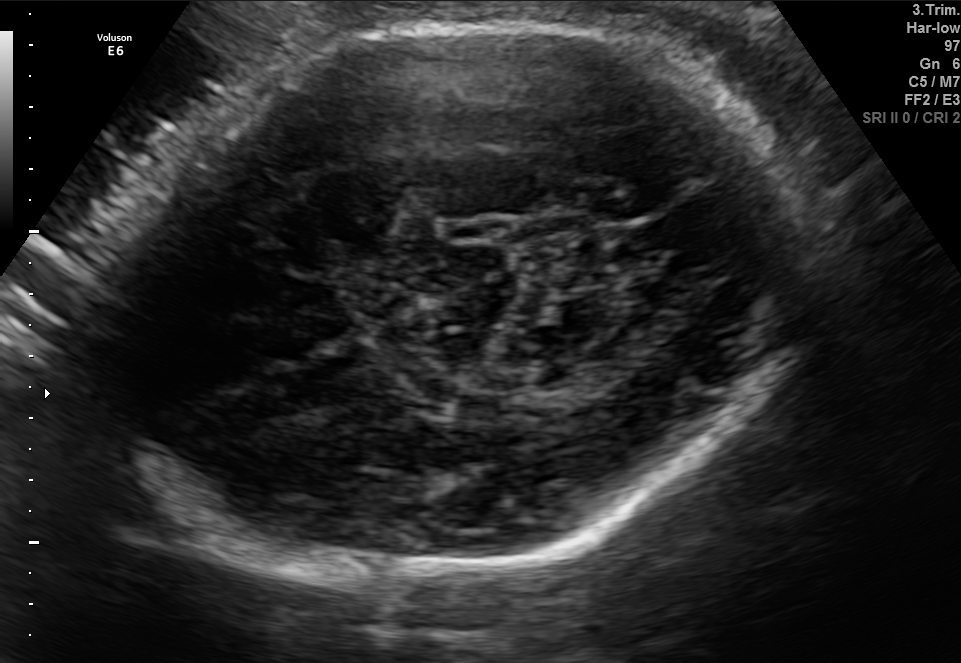
Fetal brain, trans-thalamic plane. Give [x1,y1,x2,y2] bounding boxes for each visible structure among: fetal head, CSP, LV.

Head: [87,13,818,588]